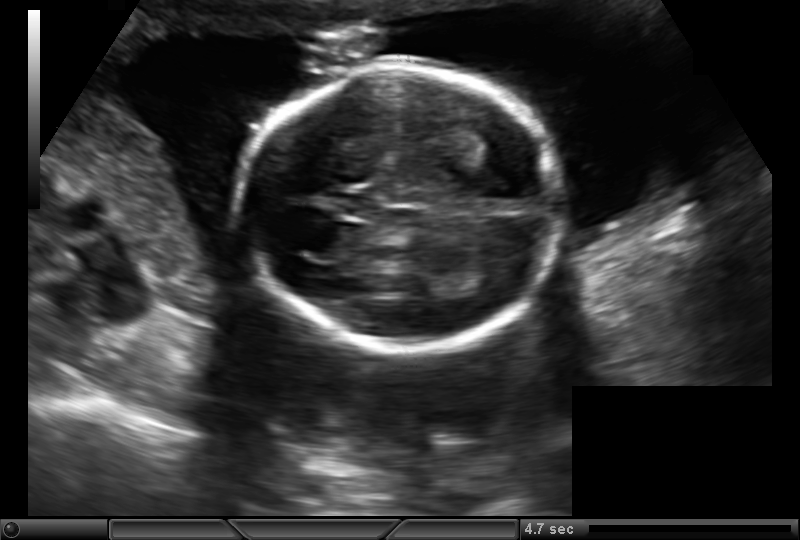
Fetal head ultrasound. Image width: 129.0 mm. Give [x1,y1,x2,y2] bounding boxes for each visible structure among: fetal head, CSP, LV.

Head: [241,65,557,350]